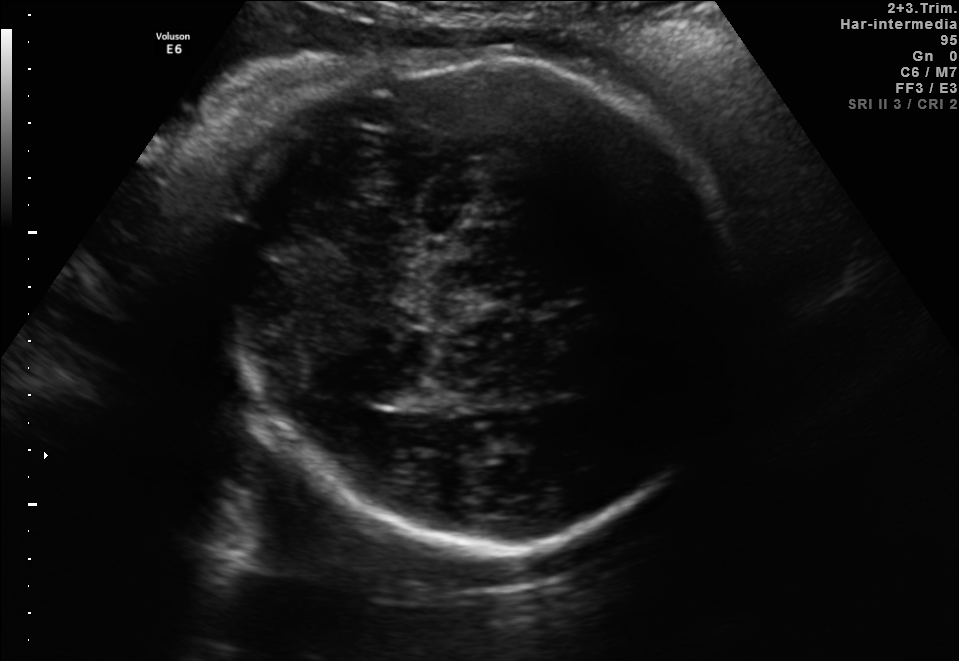
Fetal brain, trans-thalamic plane. Give [x1,y1,x2,y2] bounding boxes for each visible structure among: fetal head, CSP, LV.

Head: [218,56,735,549]